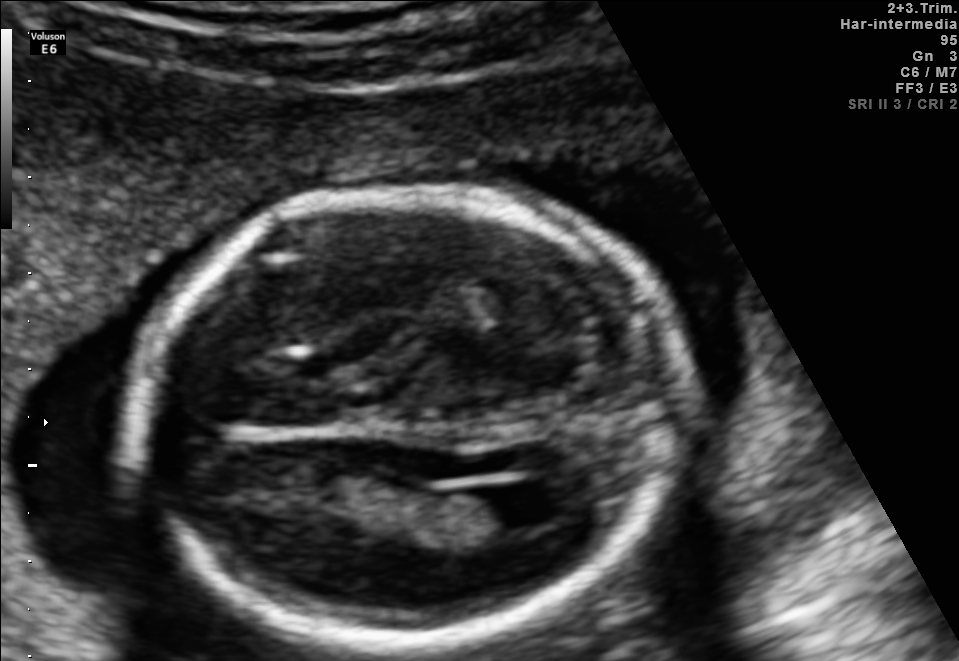
Fetal brain, trans-ventricular plane. Where is the fetal head?

Head bounding box: [121,177,702,658]